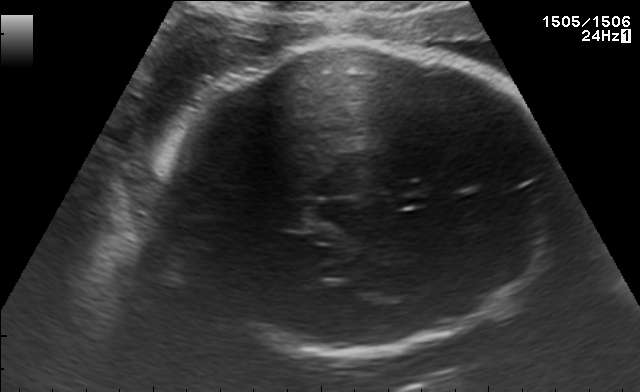
Fetal brain, trans-thalamic plane. Give [x1,y1,x2,y2] bounding boxes for each visible structure among: fetal head, CSP, LV.

Head: [158,47,558,355]